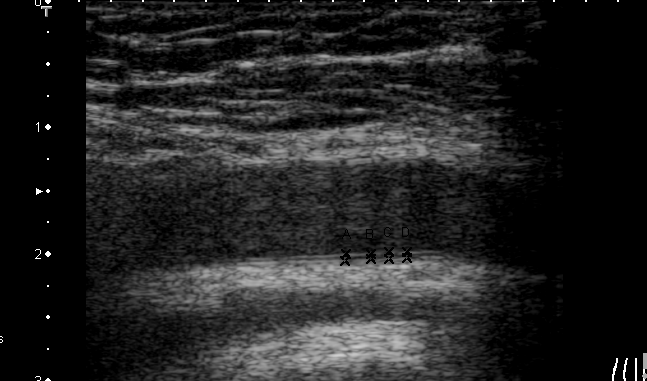
Classify this ultrasound image as one of these — fetal abdomen, fetal brain, fetal femur, fetal thorax, maternal cervix, or other. If it's fetal brain and one of the three standard brain planes (trans-thalamic, trans-cerebellum, trans-ventricular), name which.

Other